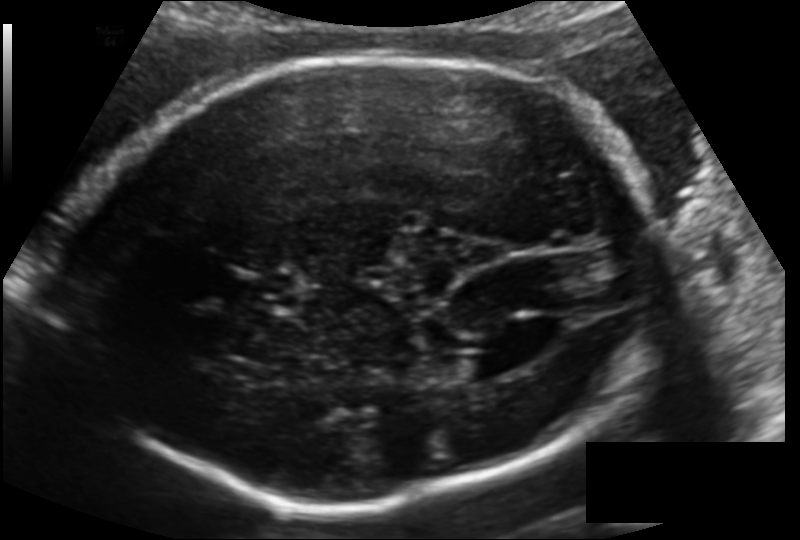
What is the fetal head circumference? Image width is 118.6 mm.

247.8 mm